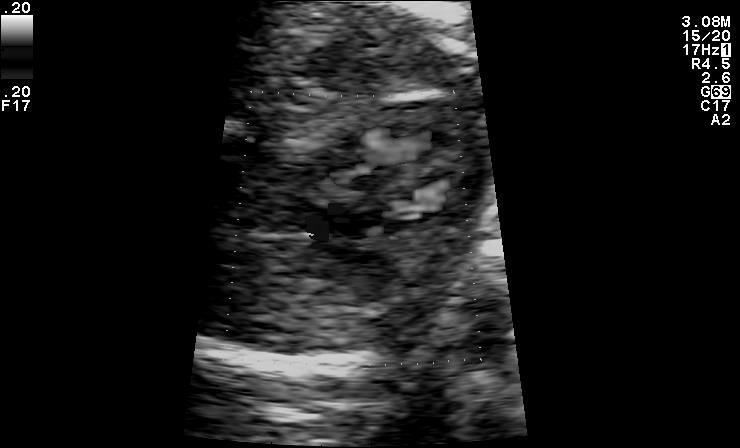
Identify the standard plane in this ultrasound image: fetal abdomen, fetal brain, fetal femur, fetal thorax, maternal cervix, or other. If it's fetal brain and one of the three standard brain planes (trans-thalamic, trans-cerebellum, trans-ventricular), name which.

Other